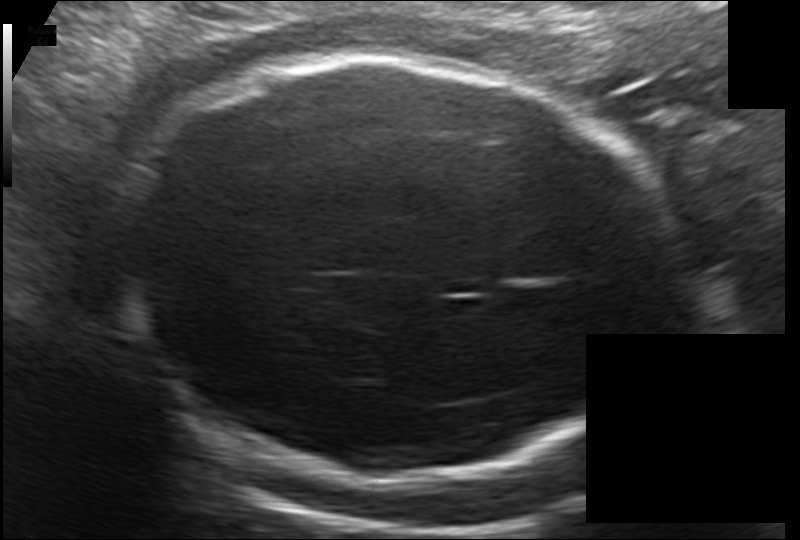
Fetal head ultrasound. Image width: 138.0 mm. Locate the fetal head.

Head: [116,55,672,480]